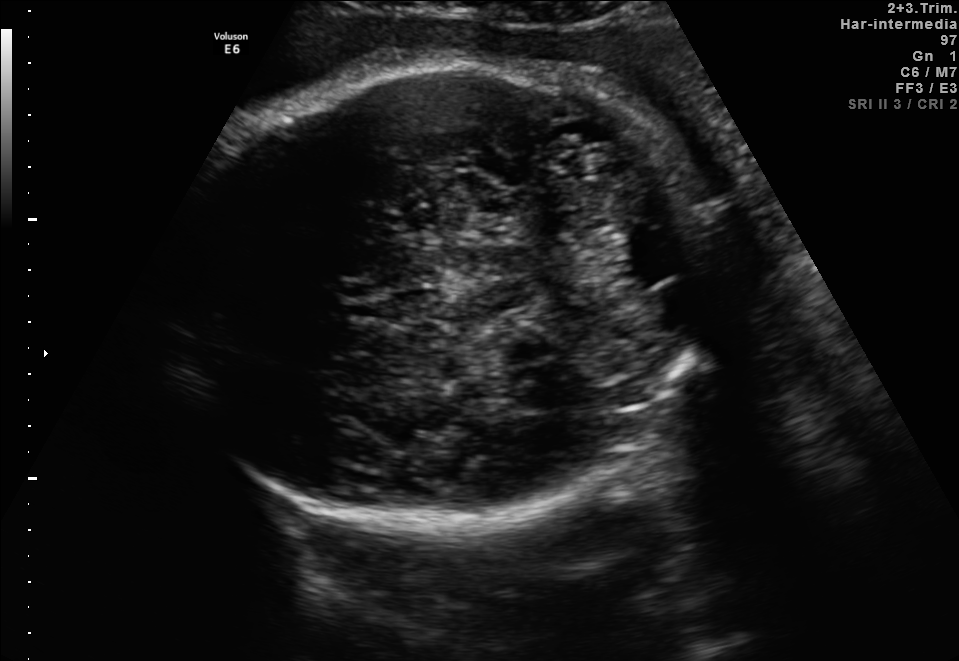
Fetal brain, trans-cerebellum plane. Locate the fetal head and, if visible, the cavum septum pellucidum (CSP) and lateral ventricle (LV). Give bounding boxes as [x1,y1,x2,y2].

Head: [164,58,715,517]